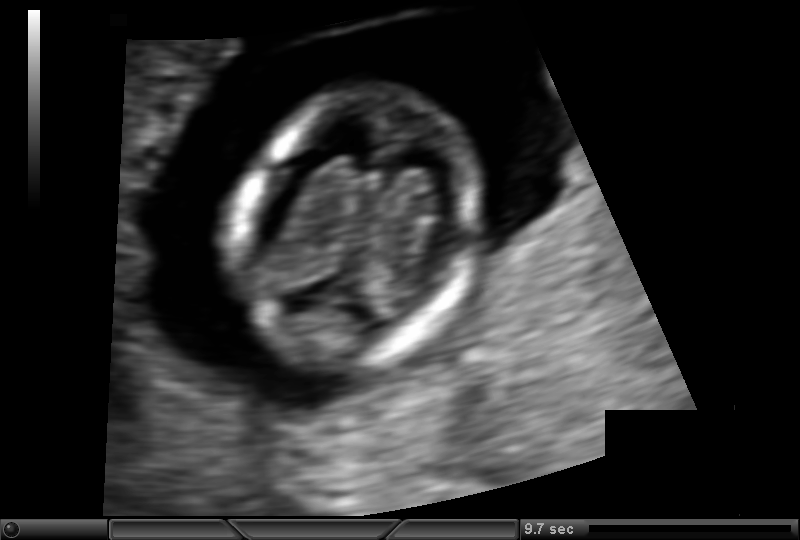
Estimate the fetal head circumference from this 2D ultrasound.

Head circumference: 78.5 mm (image width 73.8 mm).